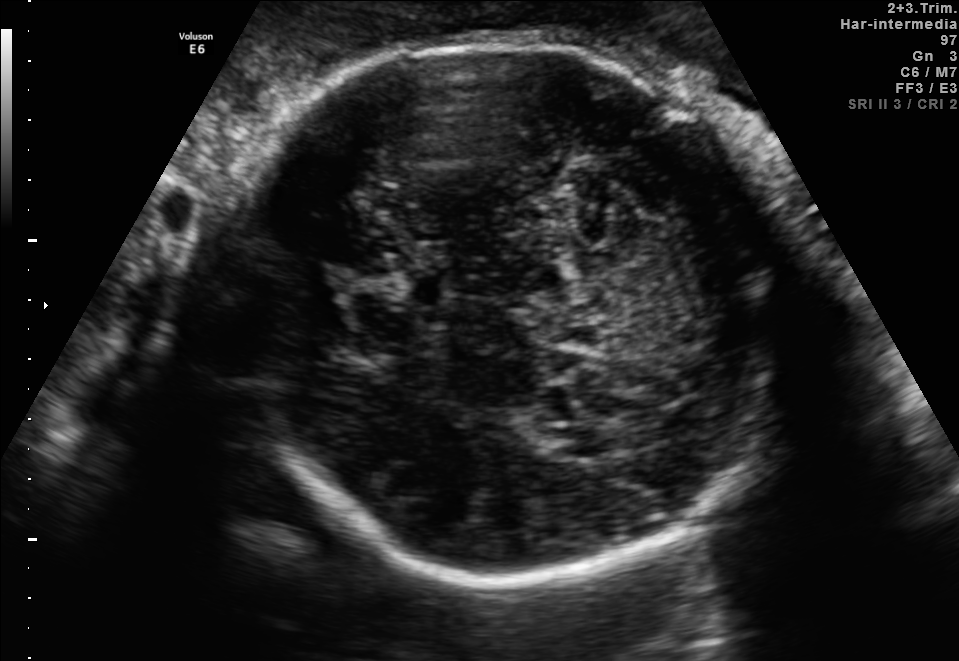
Fetal brain, trans-thalamic plane. Locate the fetal head and, if visible, the cavum septum pellucidum (CSP) and lateral ventricle (LV). Give bounding boxes as [x1,y1,x2,y2].

Head: [218,31,765,570]